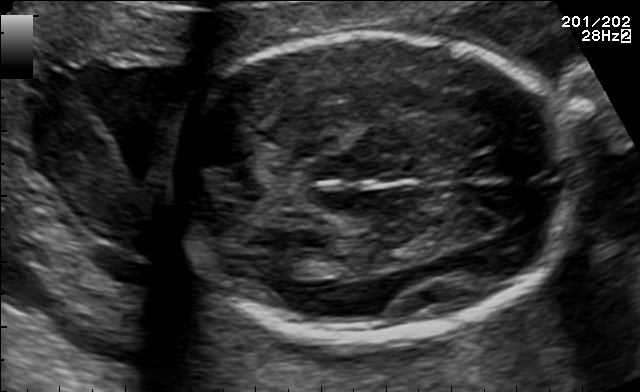
Fetal brain, trans-thalamic plane. Give [x1,y1,x2,y2] bounding boxes for each visible structure among: fetal head, CSP, LV.

Head: [163,34,575,338]
Lateral ventricle: [271,249,325,278]